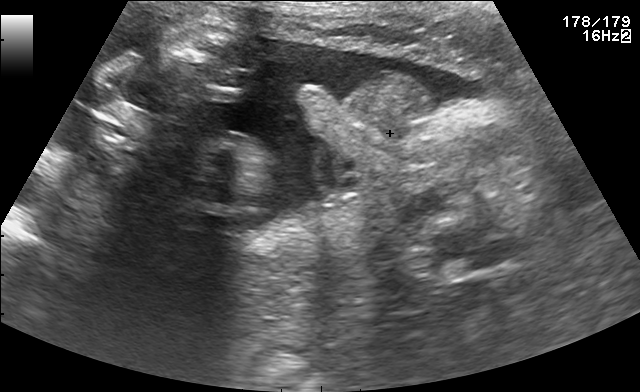
This is a 2D ultrasound frame. Does it show fetal abdomen, fetal brain, fetal femur, fetal thorax, maternal cervix, or other? If it's fetal brain and one of the three standard brain planes (trans-thalamic, trans-cerebellum, trans-ventricular), name which.

Other